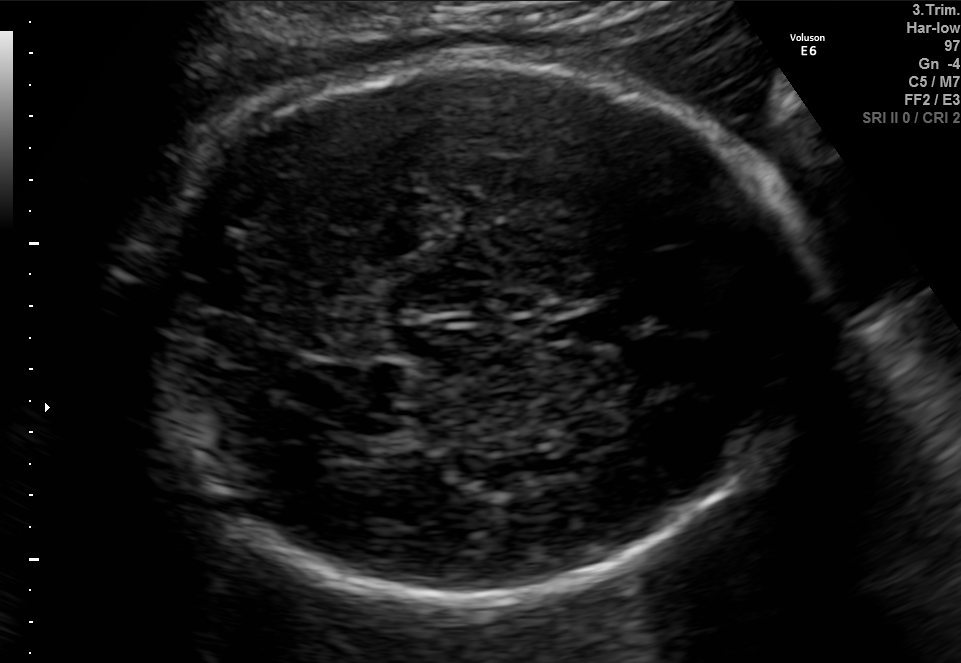
Fetal brain, trans-thalamic plane. Give [x1,y1,x2,y2] bounding boxes for each visible structure among: fetal head, CSP, LV.

Head: [133,59,812,606]
CSP: [555,309,627,347]